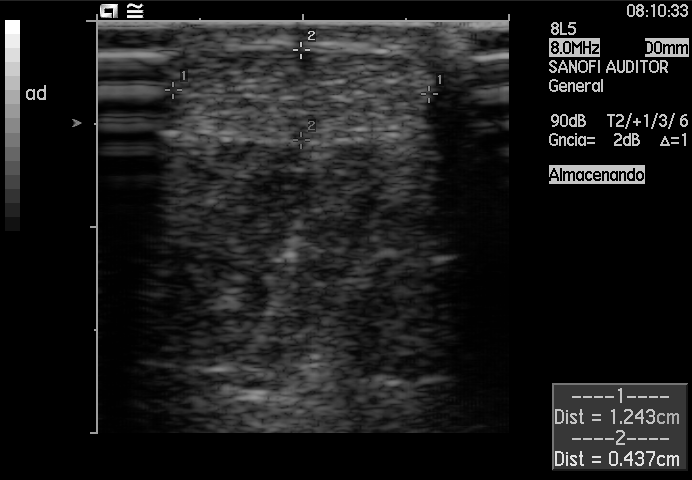
This is a 2D ultrasound frame. Does it show fetal abdomen, fetal brain, fetal femur, fetal thorax, maternal cervix, or other? If it's fetal brain and one of the three standard brain planes (trans-thalamic, trans-cerebellum, trans-ventricular), name which.

Other